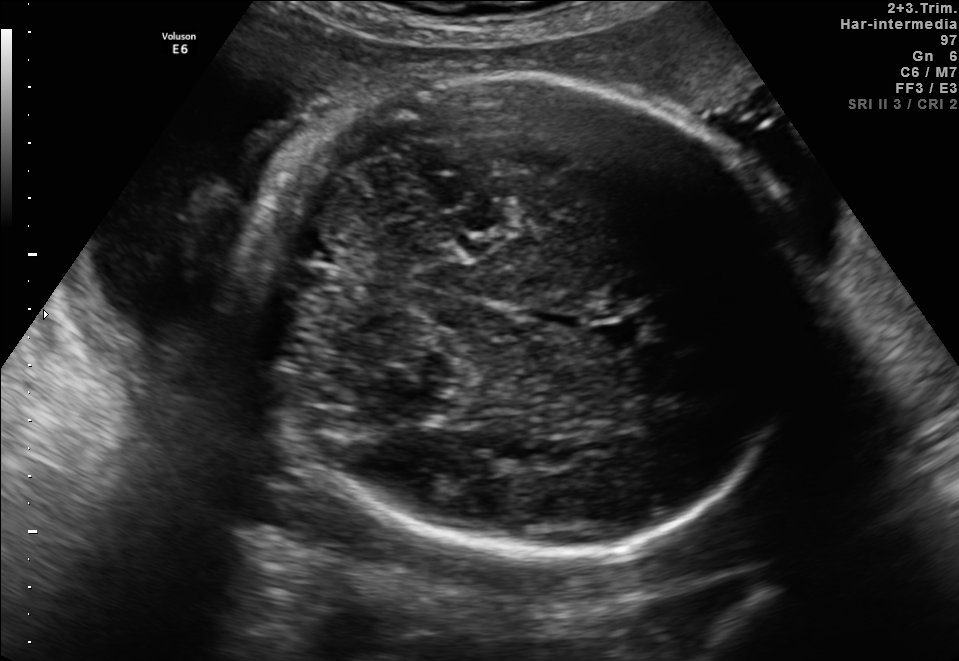
In this fetal brain, trans-cerebellum plane, give the bounding box of the fetal head.

[259,79,798,558]